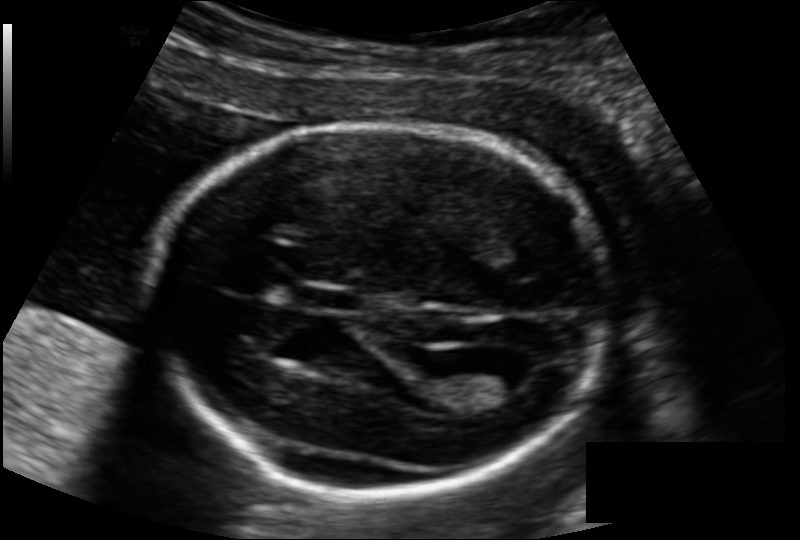
Estimate the fetal head circumference from this 2D ultrasound. Image width: 106.7 mm.

Head circumference: 176.4 mm.